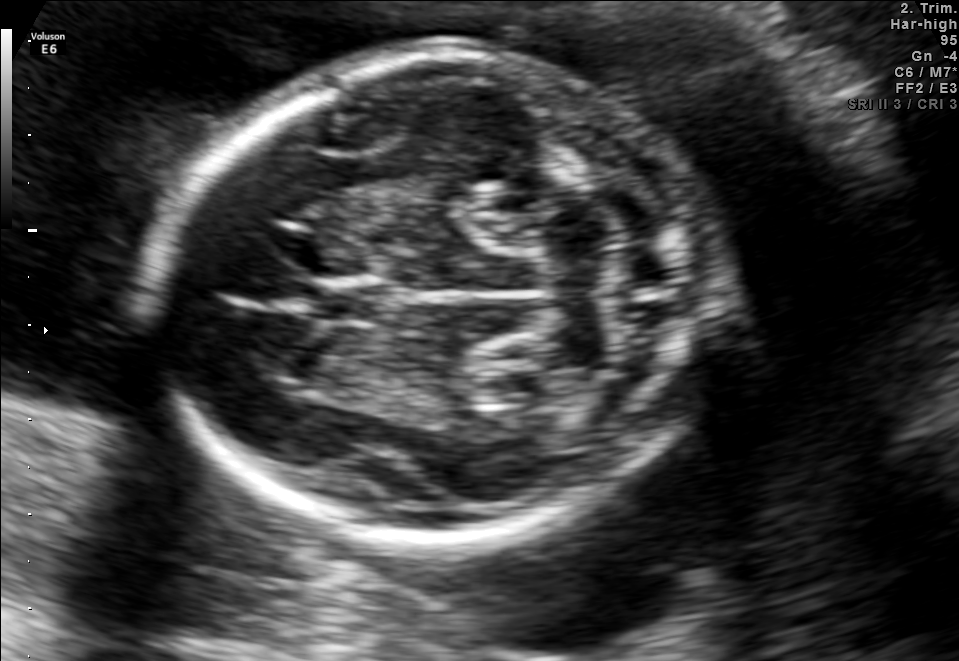
Fetal brain, trans-cerebellum plane. Locate the cavum septum pellucidum.

CSP: [309,281,384,324]